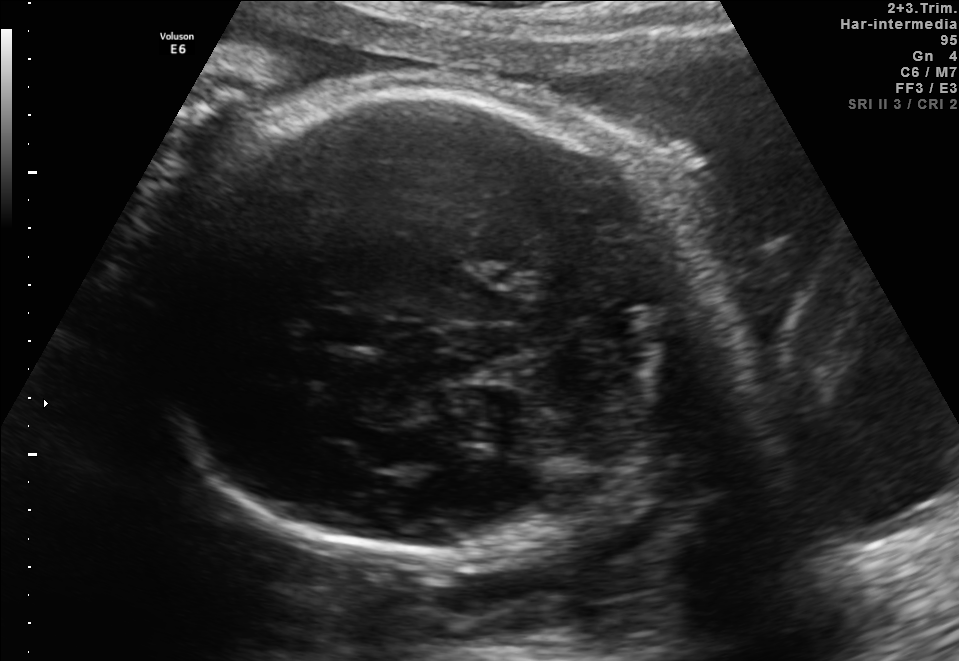
Fetal brain, trans-thalamic plane. Where is the fetal head?

Head bounding box: [139,94,700,553]